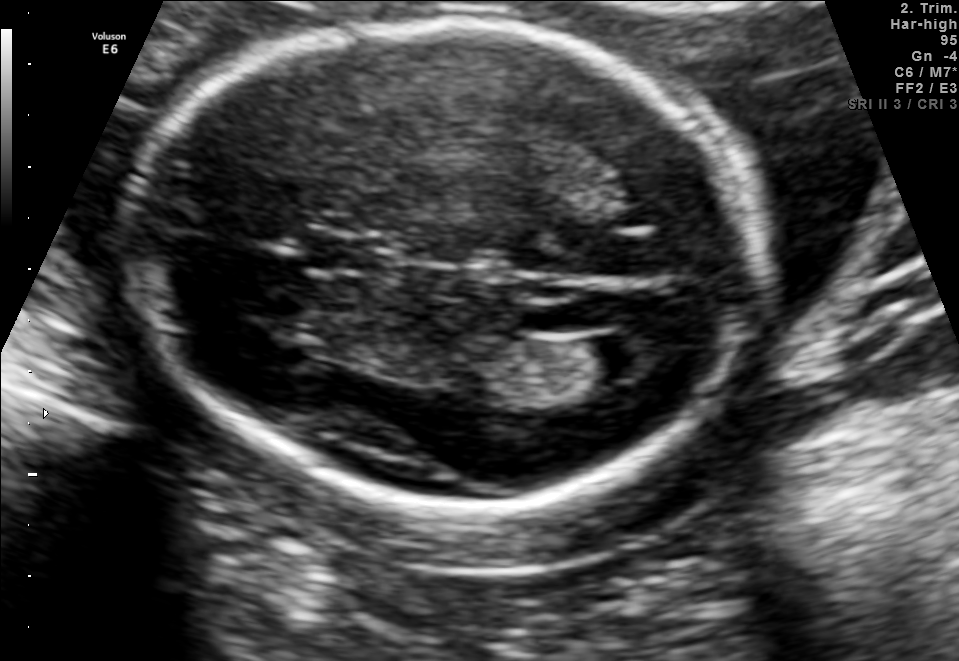
Fetal brain, trans-ventricular plane. Locate the lateral ventricle.

Lateral ventricle: [583,319,667,387]